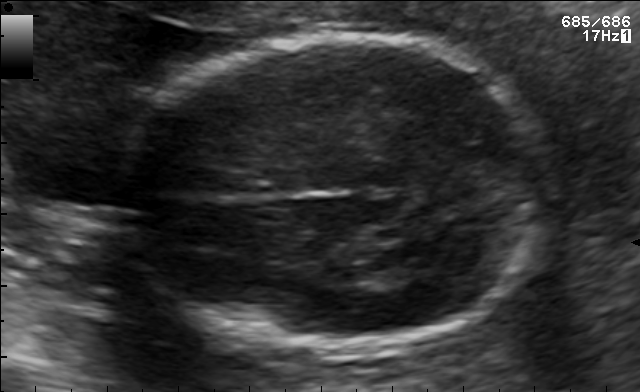
Fetal brain, trans-thalamic plane. Locate the fetal head.

Head: [123,35,547,355]